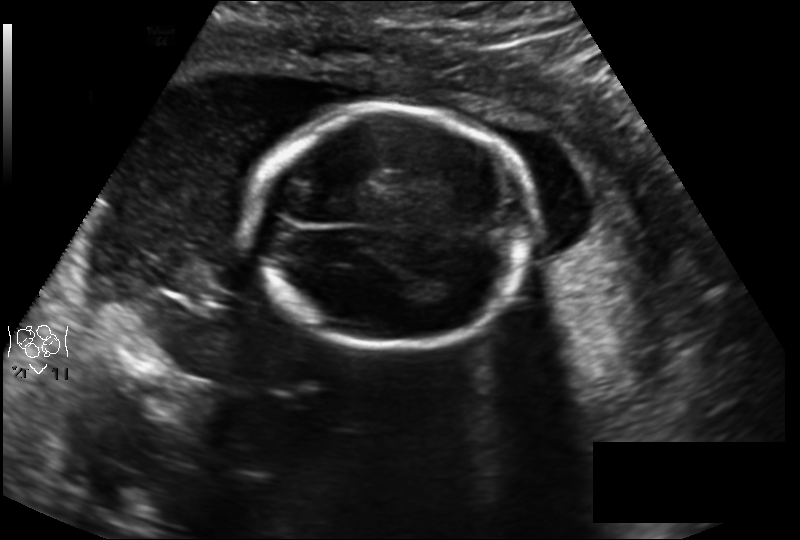
Fetal head ultrasound. Image width: 155.0 mm. Locate the fetal head and, if visible, the cavum septum pellucidum (CSP) and lateral ventricle (LV). Give bounding boxes as [x1,y1,x2,y2].

Head: [253,105,532,350]